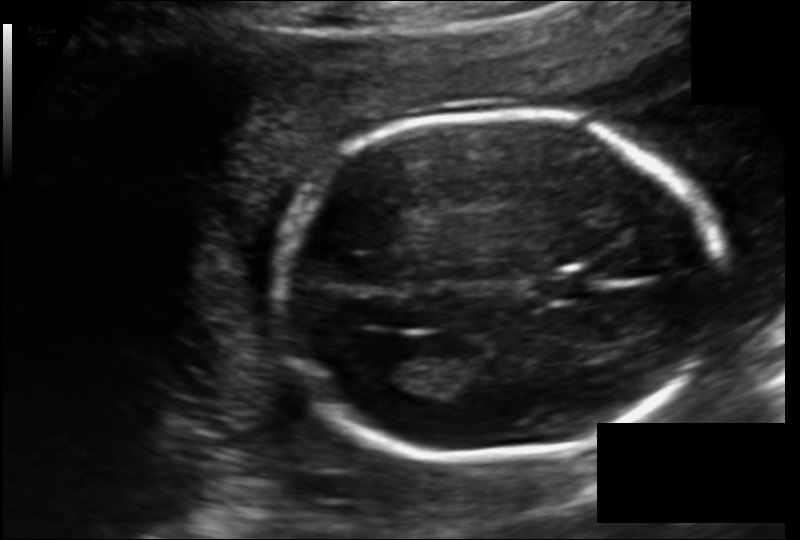
Fetal head ultrasound. Image width: 107.8 mm. Locate the fetal head and, if visible, the cavum septum pellucidum (CSP) and lateral ventricle (LV). Give bounding boxes as [x1,y1,x2,y2].

Head: [274,110,729,454]
CSP: [534,268,592,307]
Lateral ventricle: [368,346,439,396]